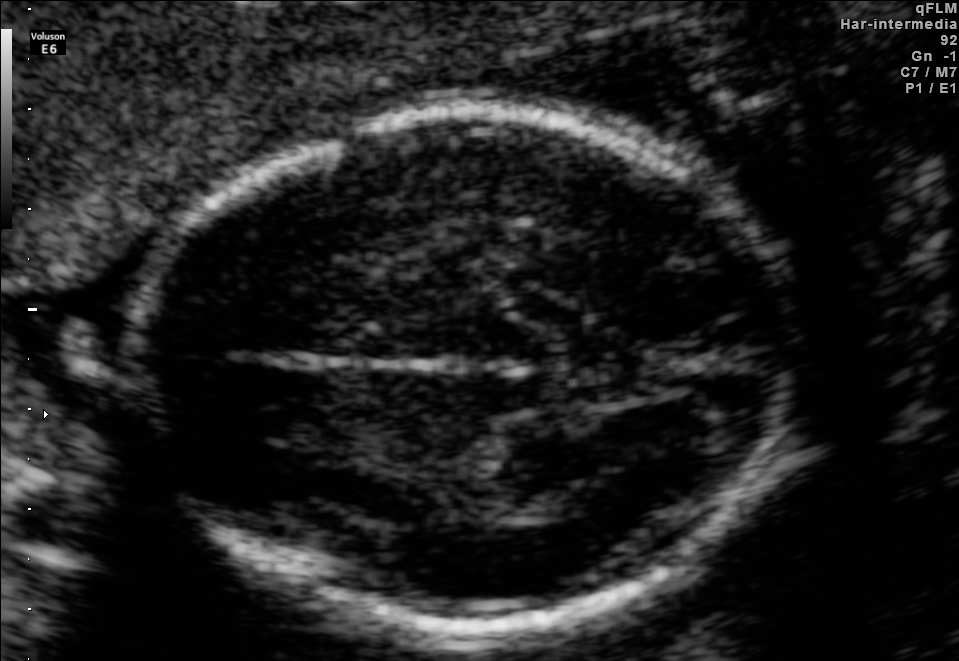
Fetal brain, trans-thalamic plane. Locate the fetal head.

Head: [133,113,792,636]